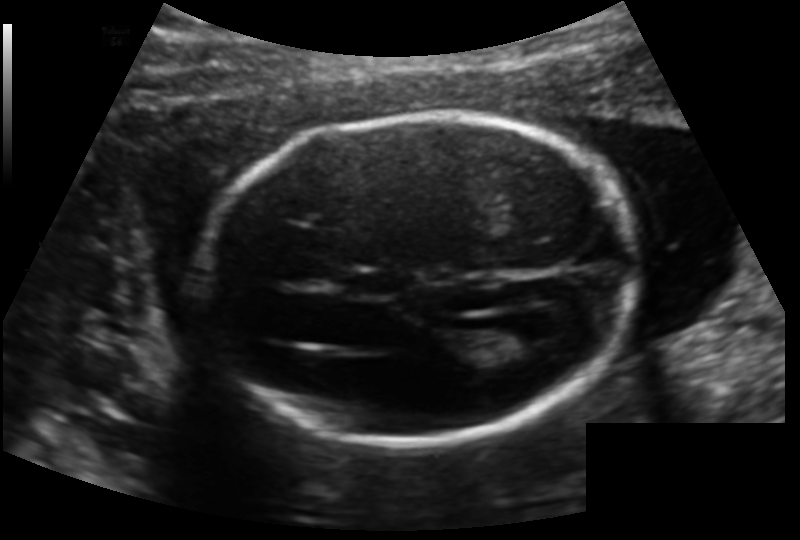
From this fetal ultrasound, estimate the head circumference (image width 112.1 mm).

Head circumference: 173.1 mm.